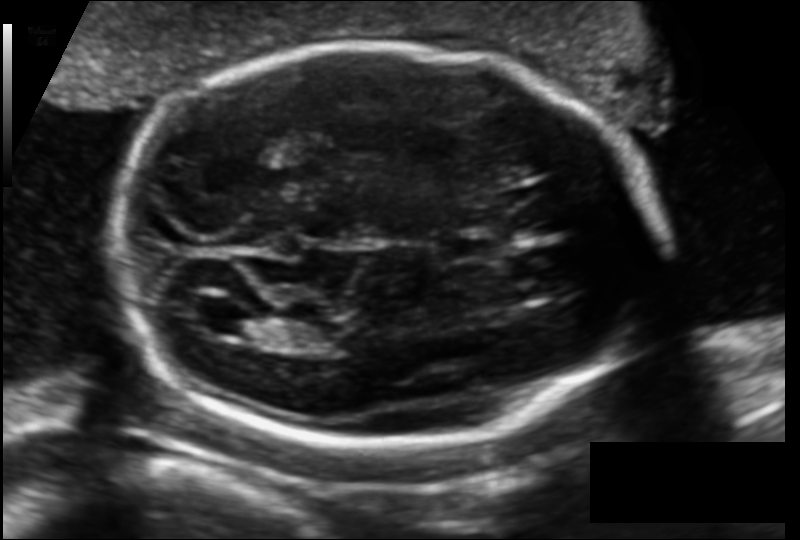
In this fetal head ultrasound, give the bounding box of the lateral ventricle. Image width: 103.4 mm.

[188,295,251,336]